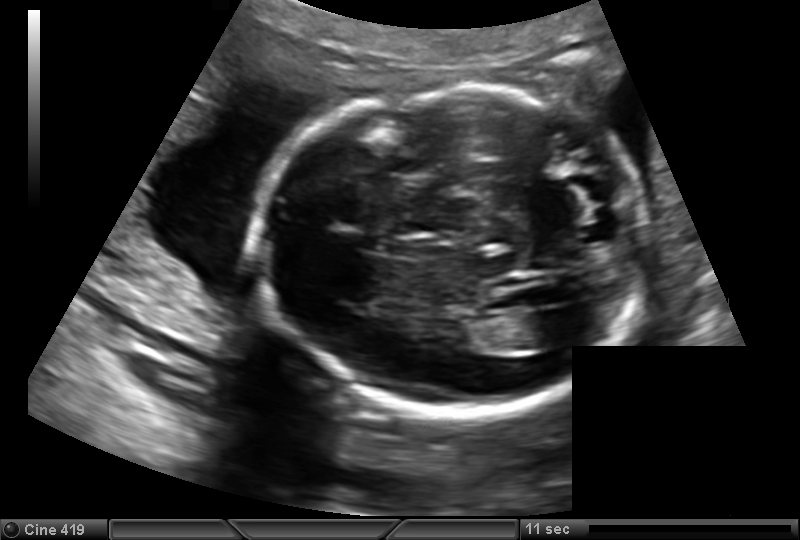
From this fetal ultrasound, estimate the head circumference (image width 120.7 mm).

Head circumference: 176.9 mm.